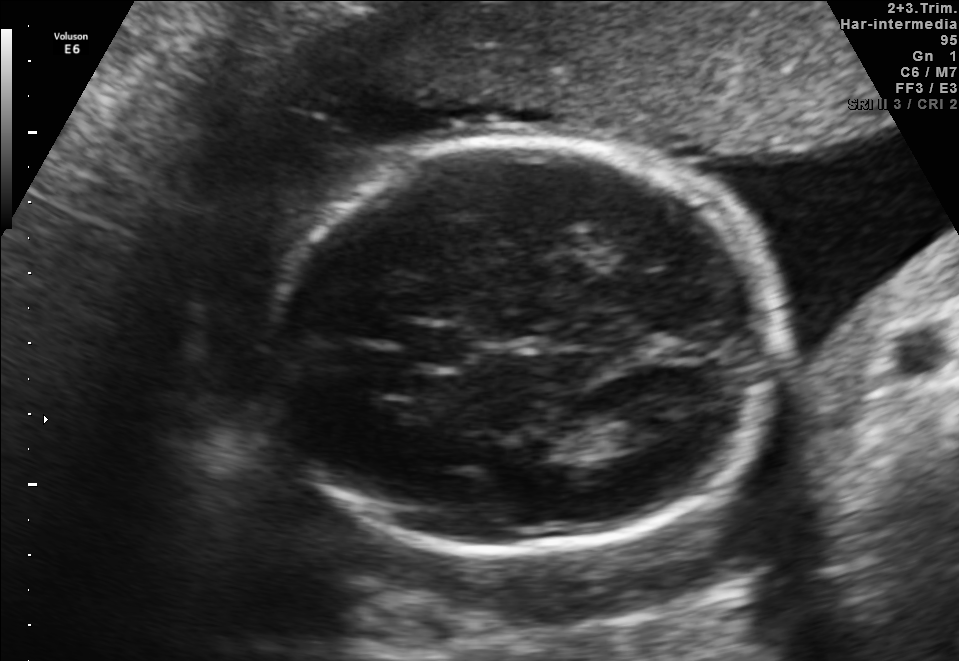
Which standard ultrasound plane is shown: fetal abdomen, fetal brain, fetal femur, fetal thorax, maternal cervix, or other? If it's fetal brain and one of the three standard brain planes (trans-thalamic, trans-cerebellum, trans-ventricular), name which.

Fetal brain (trans-thalamic plane)